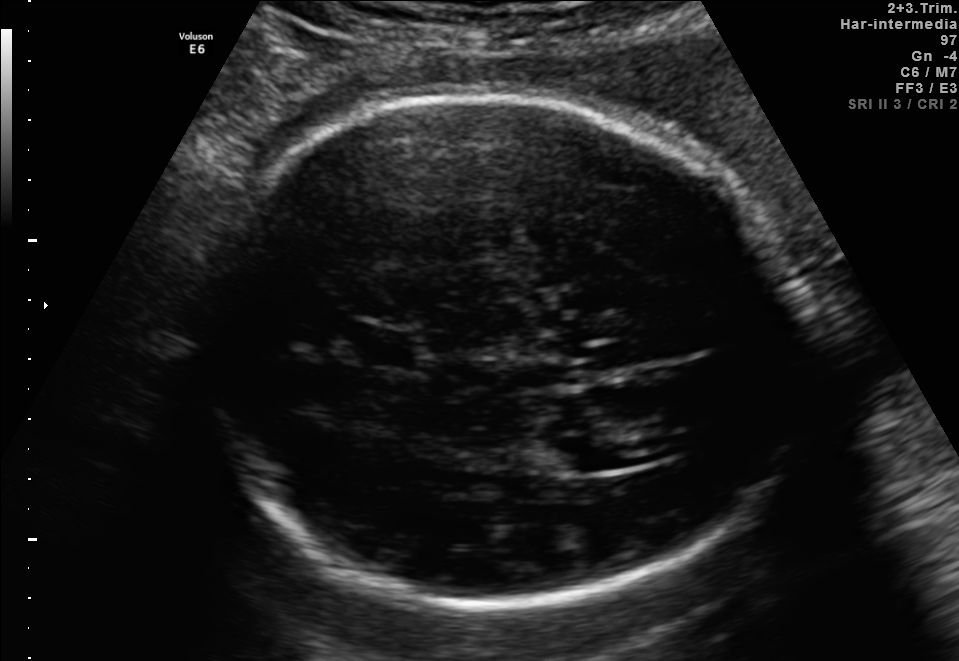
Fetal brain, trans-ventricular plane. Give [x1,y1,x2,y2] bounding boxes for each visible structure among: fetal head, CSP, LV.

Head: [187,87,824,616]
CSP: [341,320,437,378]
Lateral ventricle: [537,428,622,478]